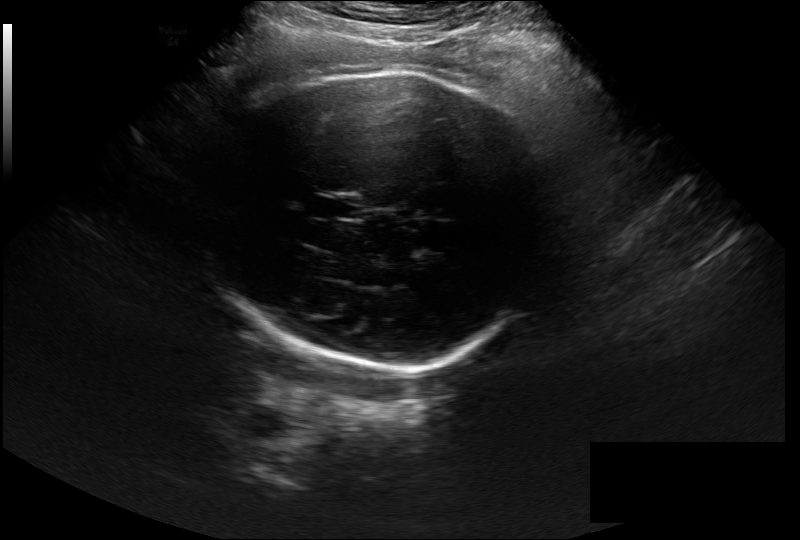
Fetal head ultrasound. Image width: 237.6 mm. Where is the cavum septum pellucidum?

CSP bounding box: [317,192,363,221]